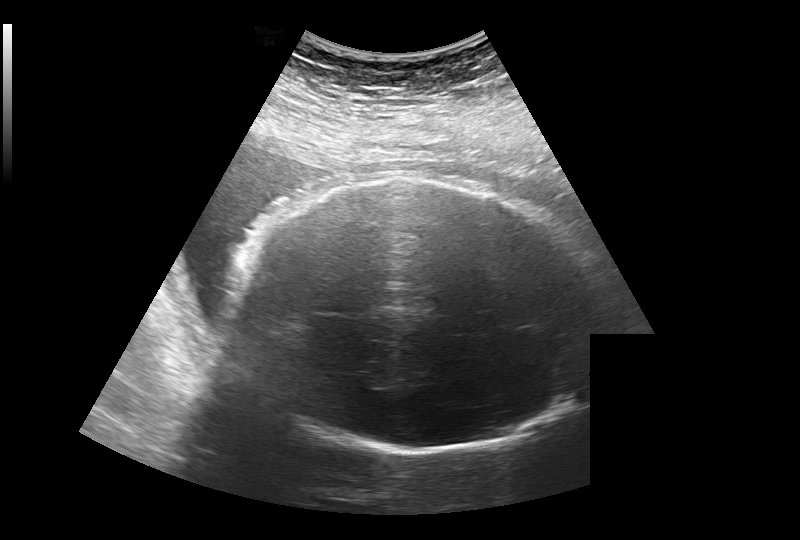
Estimate the fetal head circumference from this 2D ultrasound.

Head circumference: 315.0 mm (image width 246.2 mm).